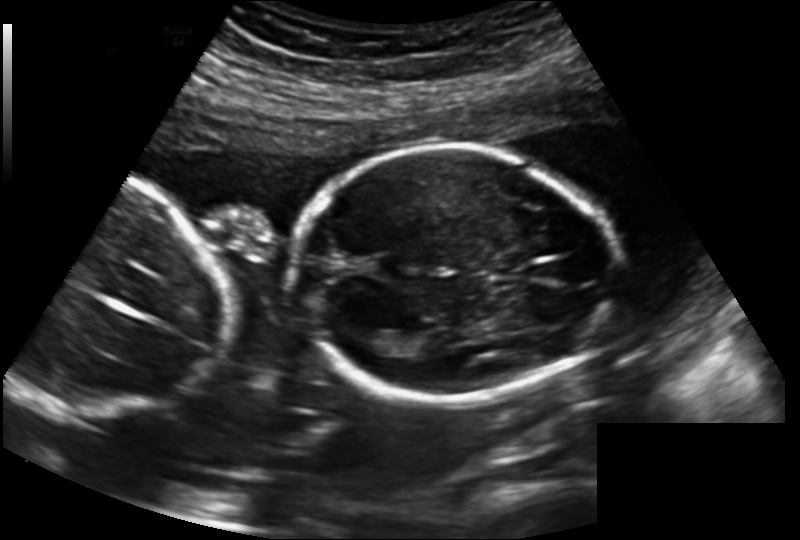
What is the fetal head circumference? Image width is 146.1 mm.

173.1 mm